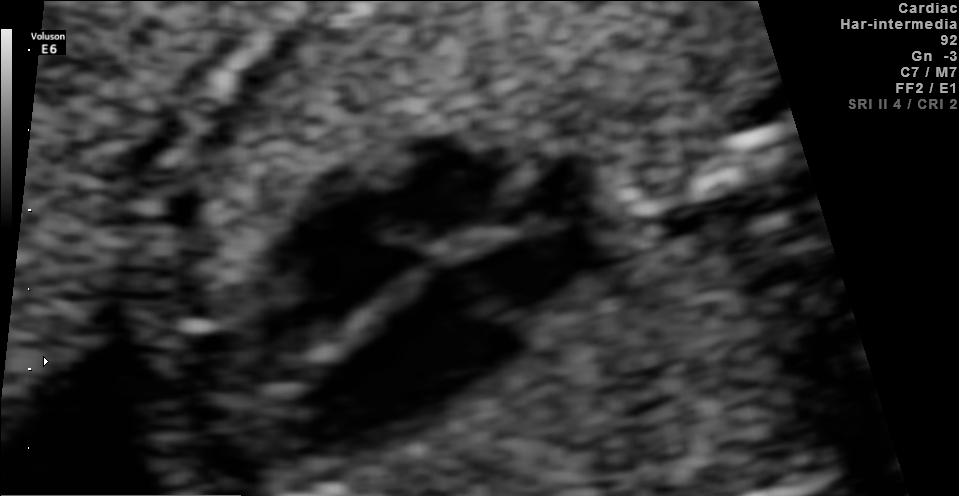
This is a 2D ultrasound frame. Does it show fetal abdomen, fetal brain, fetal femur, fetal thorax, maternal cervix, or other? If it's fetal brain and one of the three standard brain planes (trans-thalamic, trans-cerebellum, trans-ventricular), name which.

Fetal thorax